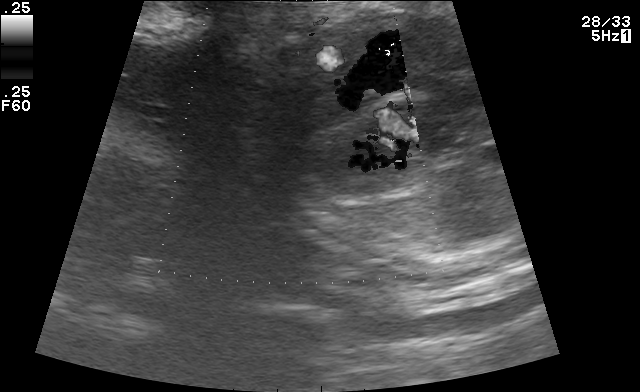
Which standard ultrasound plane is shown: fetal abdomen, fetal brain, fetal femur, fetal thorax, maternal cervix, or other? If it's fetal brain and one of the three standard brain planes (trans-thalamic, trans-cerebellum, trans-ventricular), name which.

Other